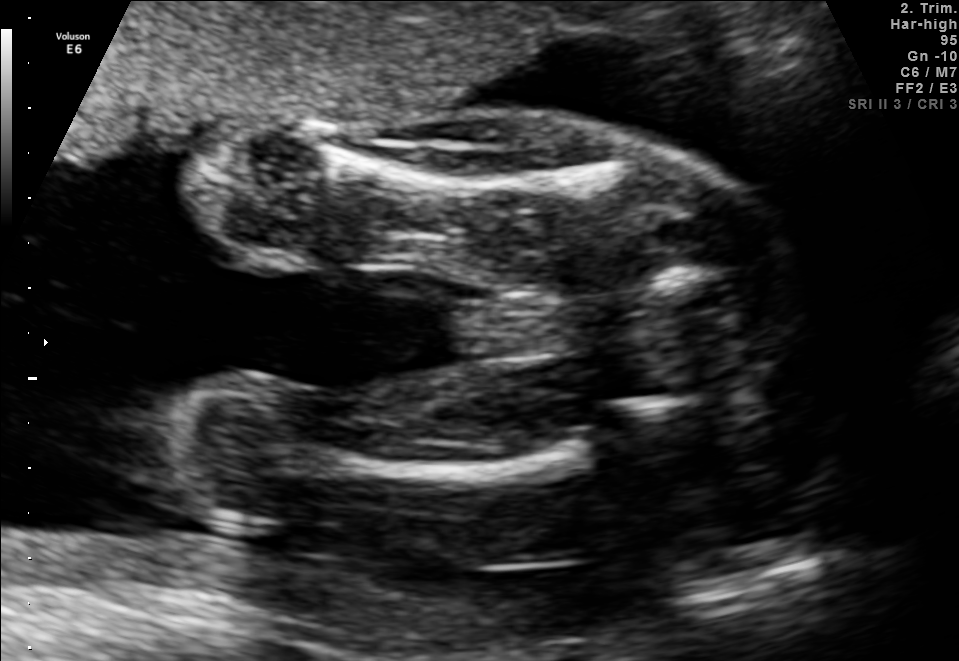
Identify the standard plane in this ultrasound image: fetal abdomen, fetal brain, fetal femur, fetal thorax, maternal cervix, or other. If it's fetal brain and one of the three standard brain planes (trans-thalamic, trans-cerebellum, trans-ventricular), name which.

Fetal femur